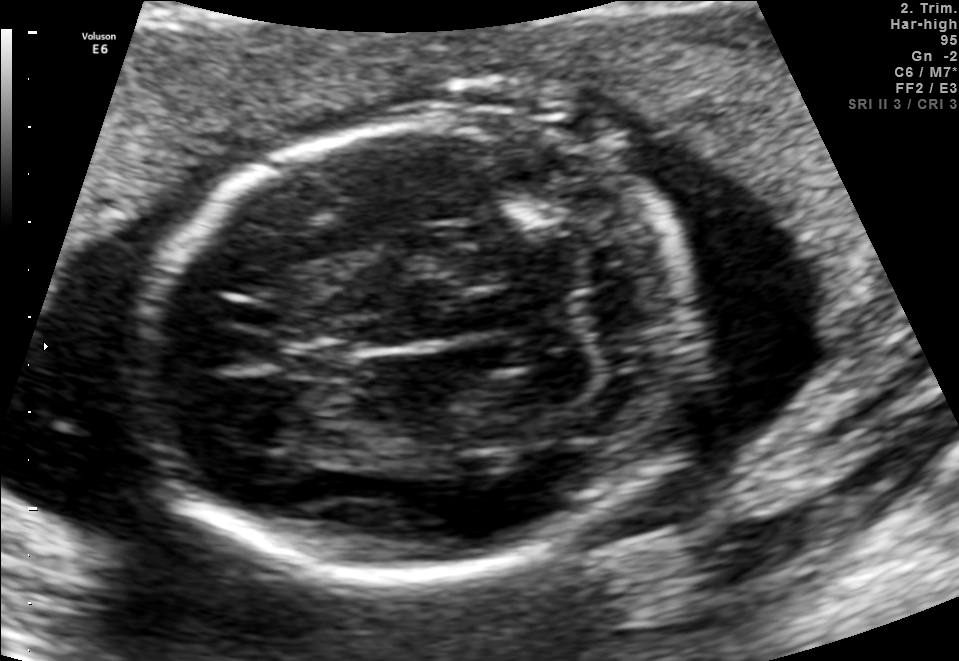
Fetal brain, trans-cerebellum plane. Locate the fetal head and, if visible, the cavum septum pellucidum (CSP) and lateral ventricle (LV). Give bounding boxes as [x1,y1,x2,y2].

Head: [137,124,688,573]
CSP: [283,340,353,380]